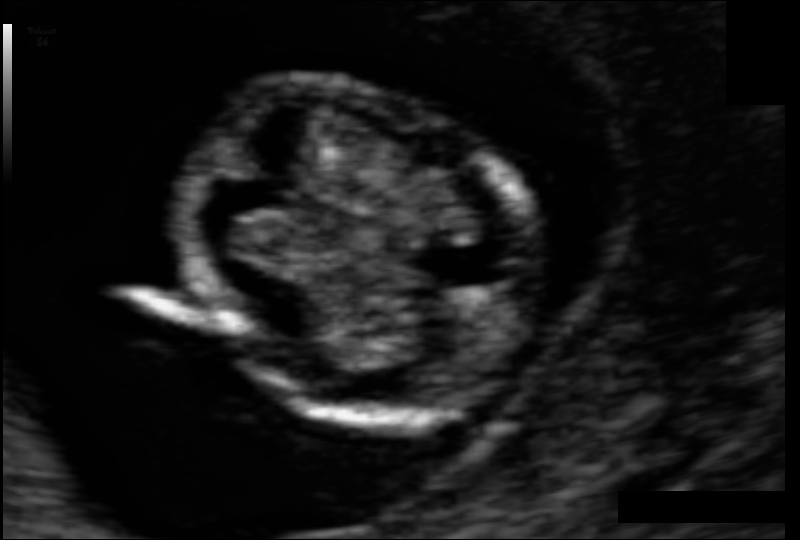
Fetal head ultrasound. Image width: 47.3 mm. Locate the fetal head and, if visible, the cavum septum pellucidum (CSP) and lateral ventricle (LV). Give bounding boxes as [x1,y1,x2,y2].

Head: [174,83,541,419]